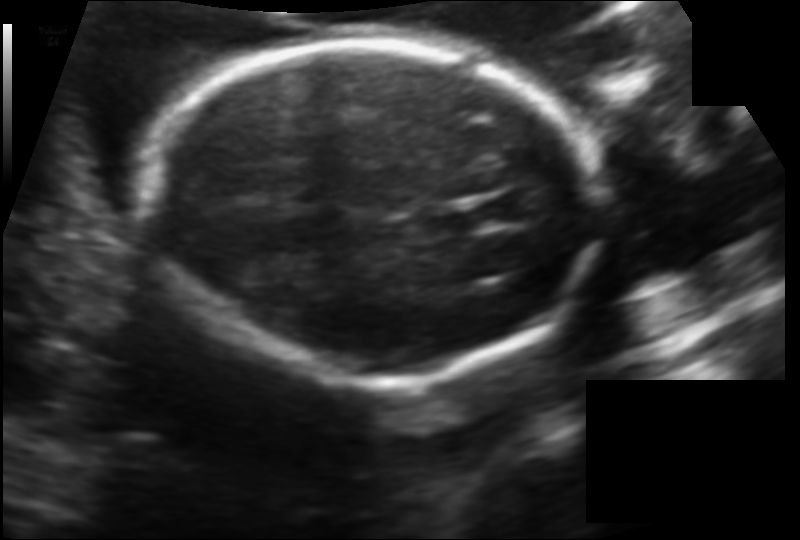
From this fetal ultrasound, estimate the head circumference (image width 108.5 mm).

Head circumference: 176.6 mm.